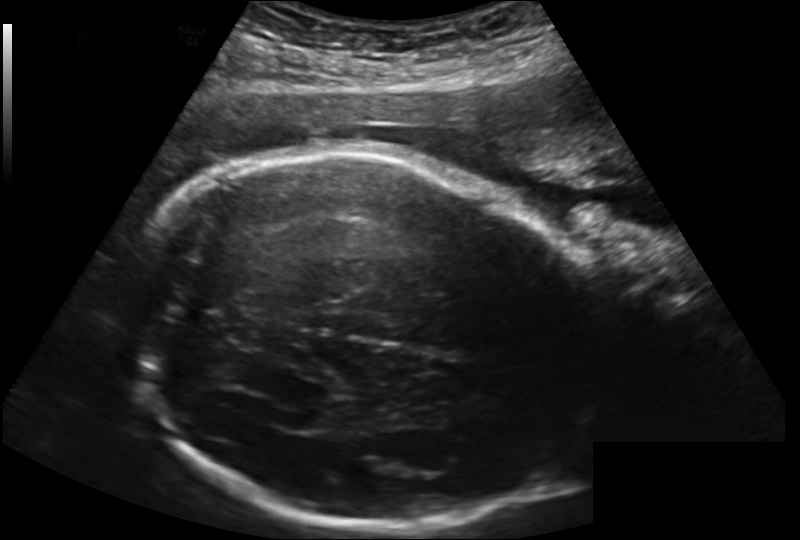
Fetal head ultrasound. Image width: 161.7 mm. Where is the fetal head?

Head bounding box: [125,150,601,529]